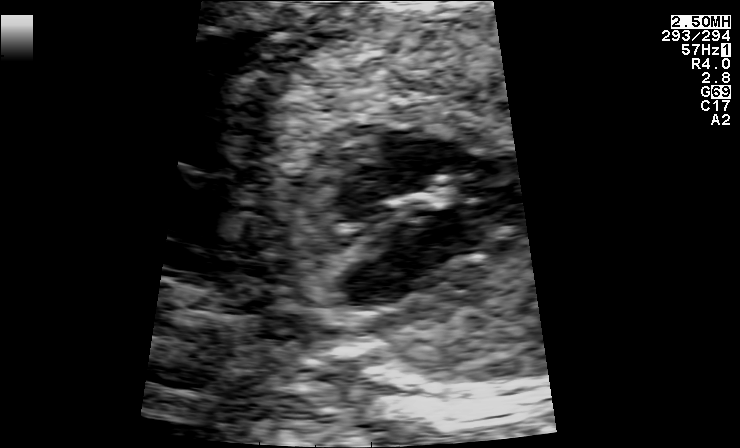
Classify this ultrasound image as one of these — fetal abdomen, fetal brain, fetal femur, fetal thorax, maternal cervix, or other. If it's fetal brain and one of the three standard brain planes (trans-thalamic, trans-cerebellum, trans-ventricular), name which.

Other